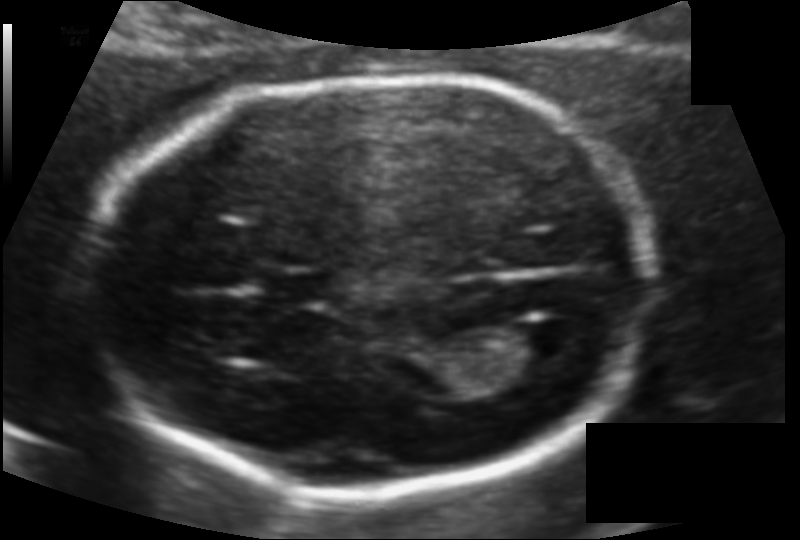
Fetal head ultrasound. Image width: 85.2 mm. Give [x1,y1,x2,y2] bounding boxes for each visible structure among: fetal head, CSP, LV.

Head: [92,77,645,489]
CSP: [264,271,330,305]
Lateral ventricle: [514,313,584,370]